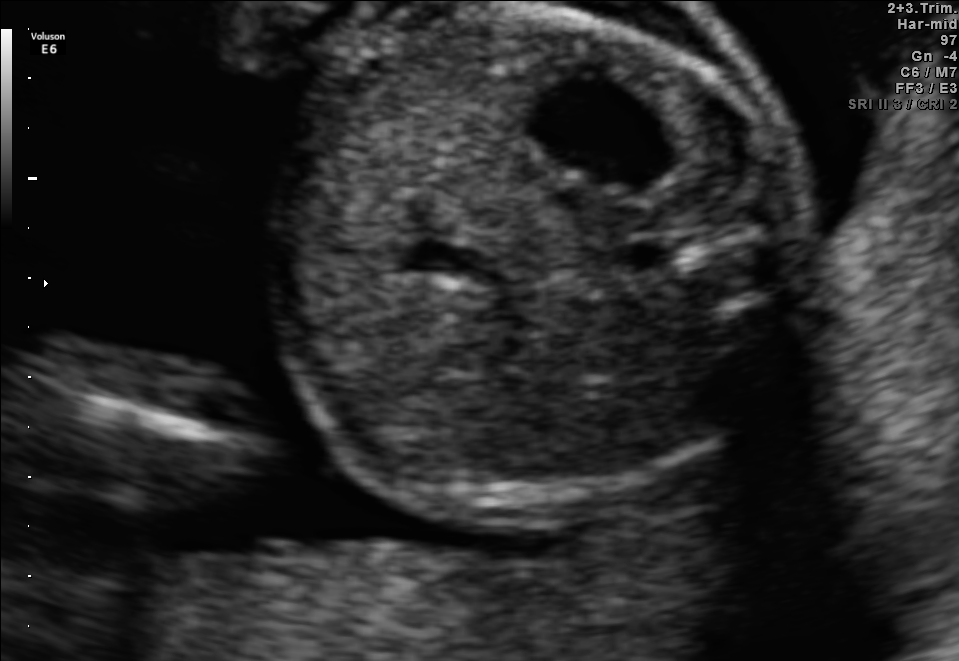
Classify this ultrasound image as one of these — fetal abdomen, fetal brain, fetal femur, fetal thorax, maternal cervix, or other. If it's fetal brain and one of the three standard brain planes (trans-thalamic, trans-cerebellum, trans-ventricular), name which.

Fetal abdomen